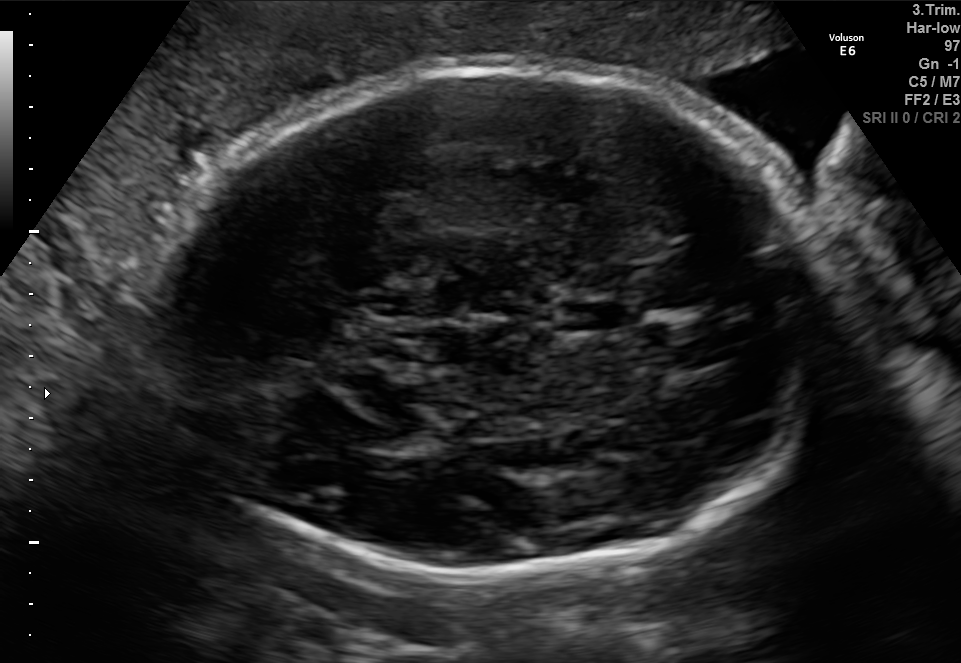
Fetal brain, trans-thalamic plane. Locate the cavum septum pellucidum.

CSP: [555,300,625,332]